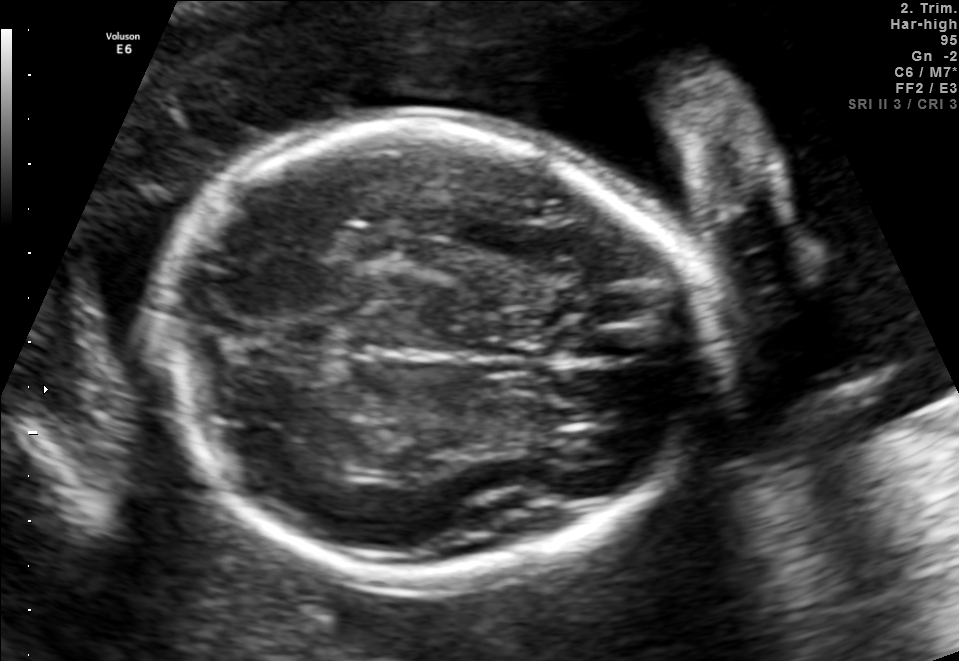
This is a 2D ultrasound frame. Does it show fetal abdomen, fetal brain, fetal femur, fetal thorax, maternal cervix, or other? If it's fetal brain and one of the three standard brain planes (trans-thalamic, trans-cerebellum, trans-ventricular), name which.

Fetal brain (trans-thalamic plane)